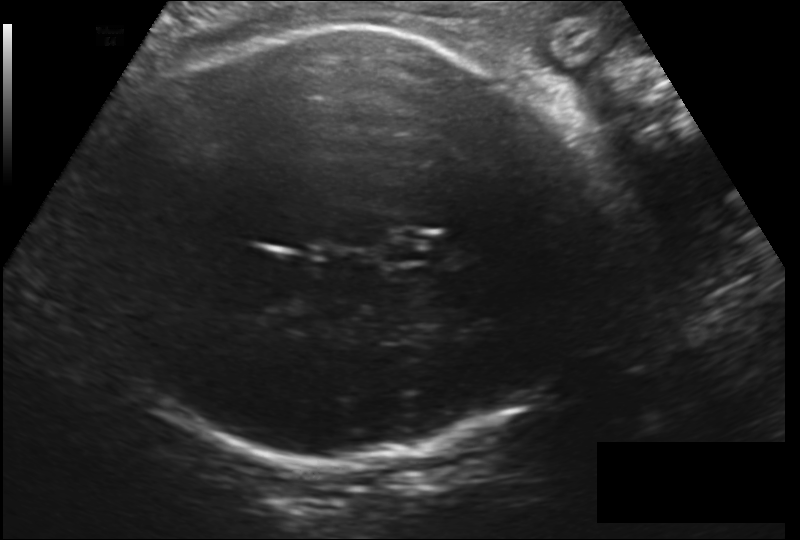
Estimate the fetal head circumference from this 2D ultrasound. Image width: 169.8 mm.

Head circumference: 330.9 mm.